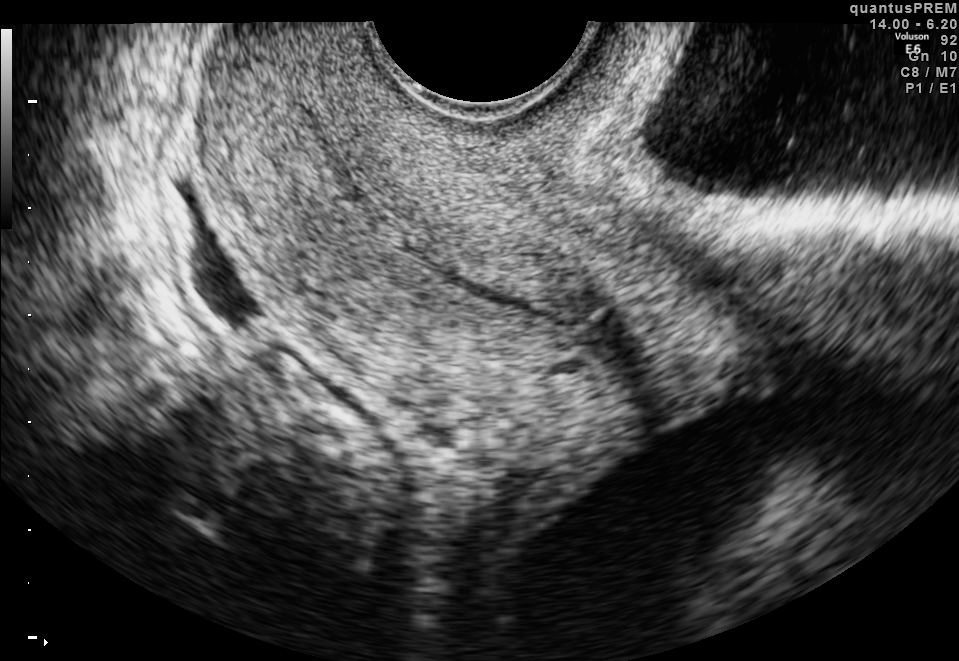
Which standard ultrasound plane is shown: fetal abdomen, fetal brain, fetal femur, fetal thorax, maternal cervix, or other? If it's fetal brain and one of the three standard brain planes (trans-thalamic, trans-cerebellum, trans-ventricular), name which.

Maternal cervix